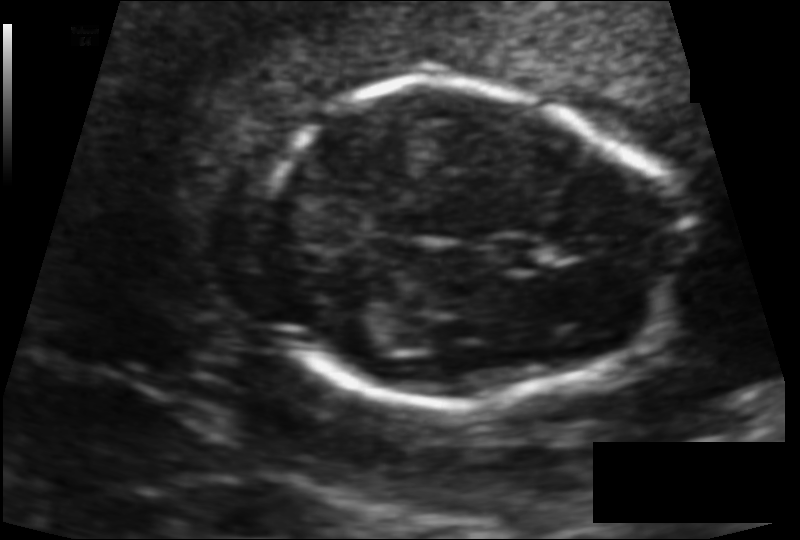
Fetal head ultrasound. Image width: 80.4 mm. Locate the fetal head.

Head: [254,84,682,407]